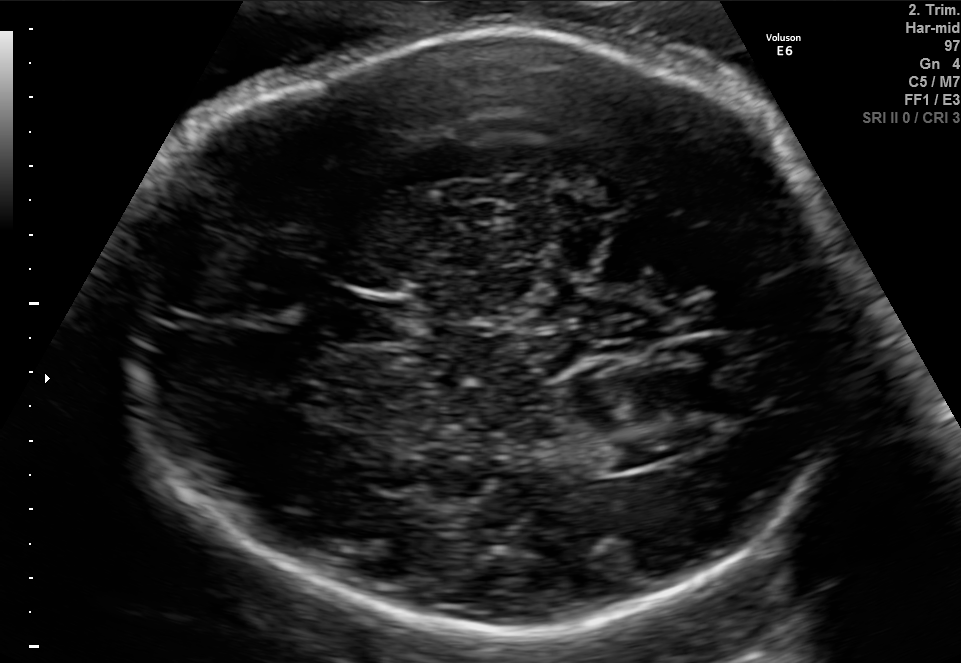
Fetal brain, trans-ventricular plane. Where is the fetal head?

Head bounding box: [109,20,862,639]